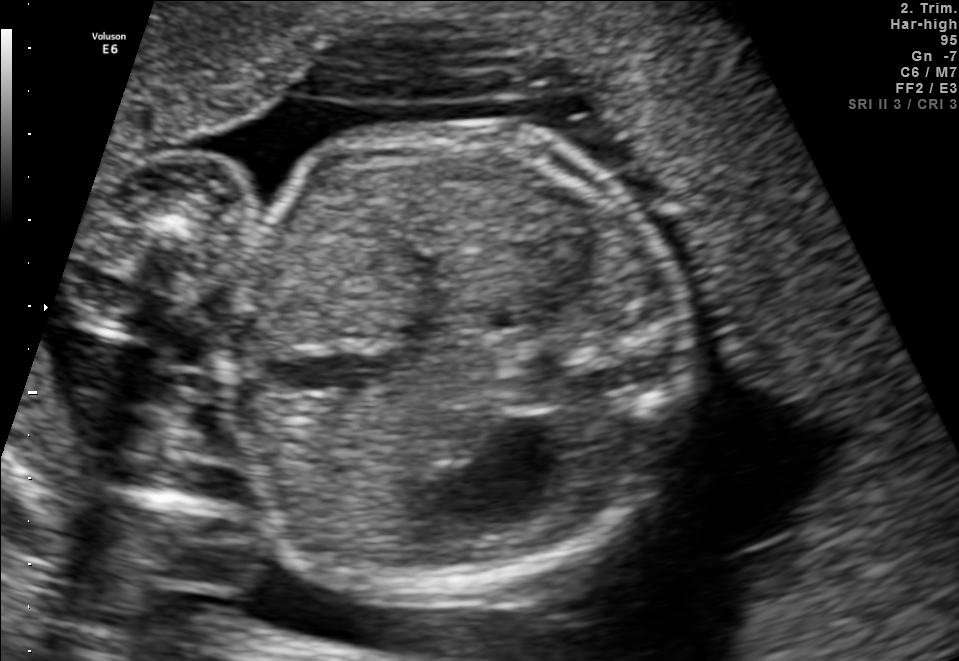
Identify the standard plane in this ultrasound image: fetal abdomen, fetal brain, fetal femur, fetal thorax, maternal cervix, or other. If it's fetal brain and one of the three standard brain planes (trans-thalamic, trans-cerebellum, trans-ventricular), name which.

Fetal abdomen